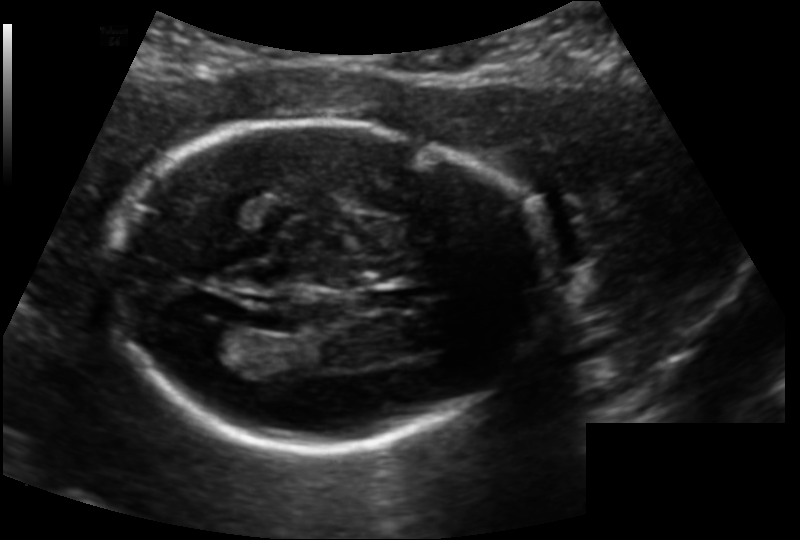
What is the fetal head circumference? Image width is 111.5 mm.

175.4 mm